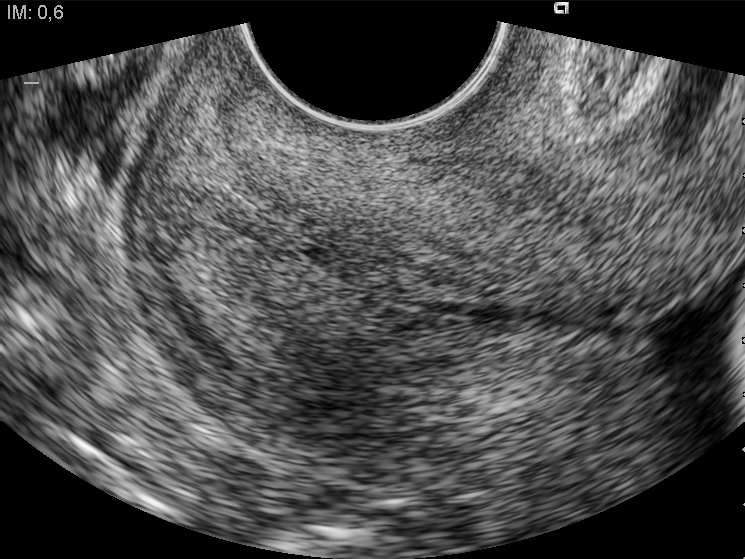
Identify the standard plane in this ultrasound image: fetal abdomen, fetal brain, fetal femur, fetal thorax, maternal cervix, or other. If it's fetal brain and one of the three standard brain planes (trans-thalamic, trans-cerebellum, trans-ventricular), name which.

Maternal cervix